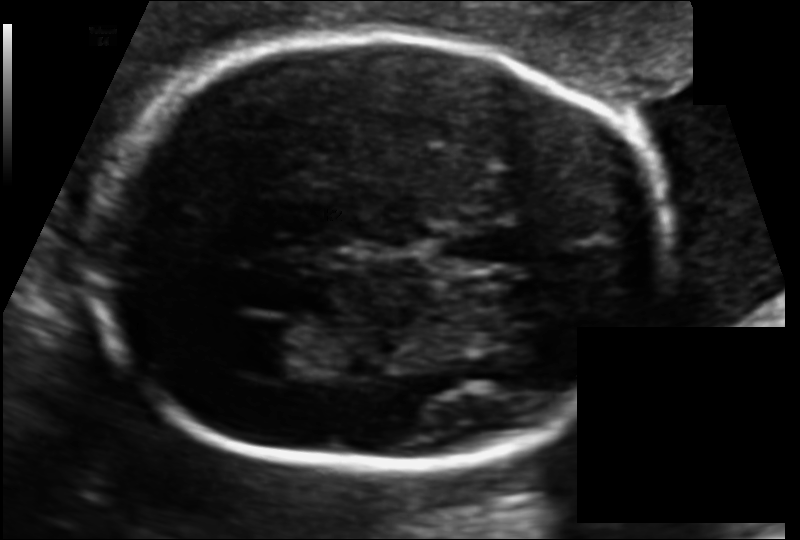
Estimate the fetal head circumference from this 2D ultrasound. Image width: 89.0 mm.

Head circumference: 182.6 mm.